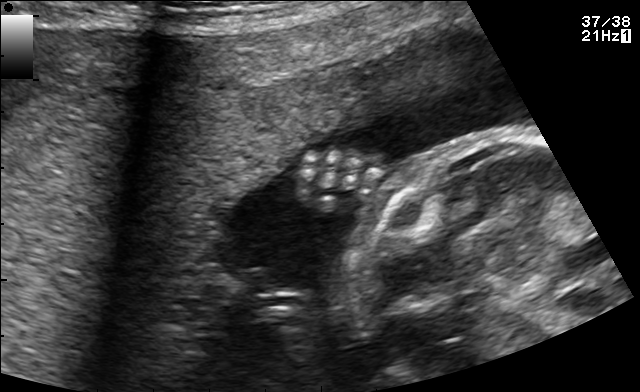
Which standard ultrasound plane is shown: fetal abdomen, fetal brain, fetal femur, fetal thorax, maternal cervix, or other? If it's fetal brain and one of the three standard brain planes (trans-thalamic, trans-cerebellum, trans-ventricular), name which.

Other